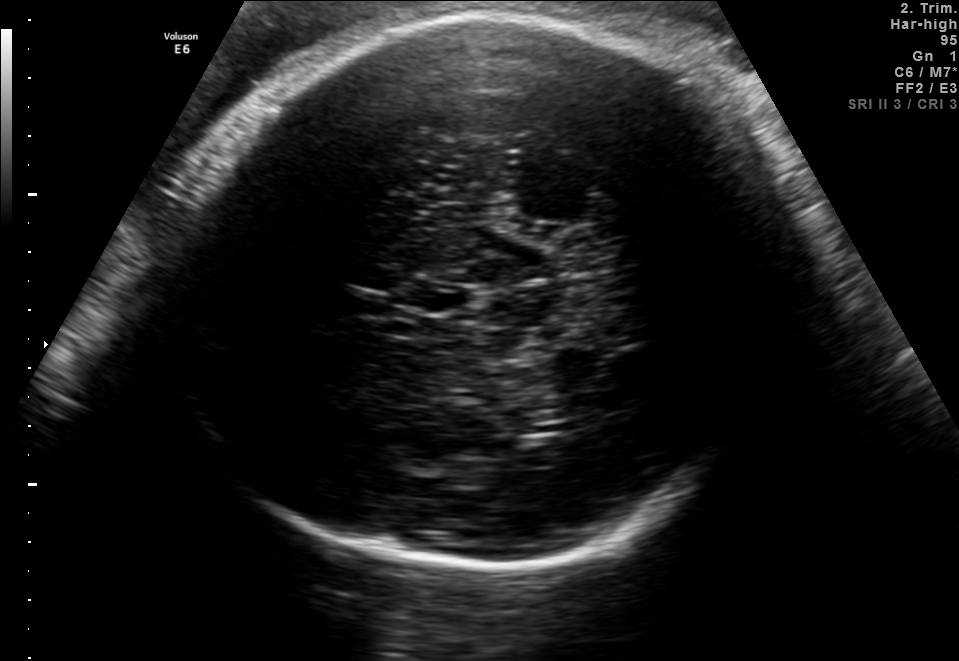
Fetal brain, trans-thalamic plane. Give [x1,y1,x2,y2] bounding boxes for each visible structure among: fetal head, CSP, LV.

Head: [169,15,780,578]
CSP: [404,279,460,316]